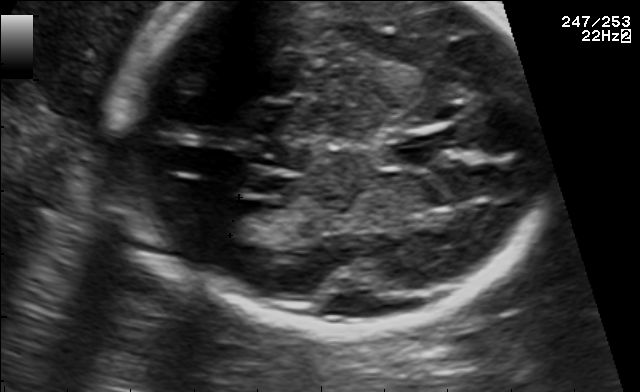
Which standard ultrasound plane is shown: fetal abdomen, fetal brain, fetal femur, fetal thorax, maternal cervix, or other? If it's fetal brain and one of the three standard brain planes (trans-thalamic, trans-cerebellum, trans-ventricular), name which.

Other